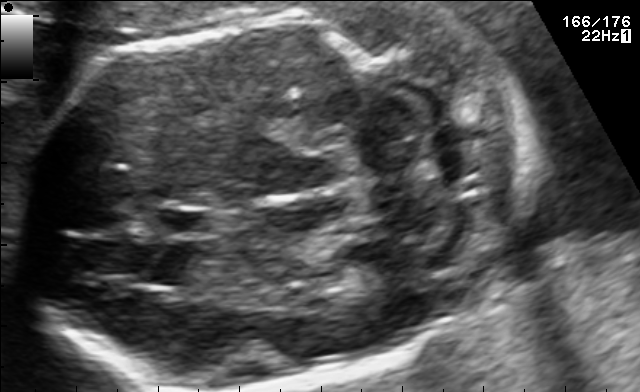
In this fetal brain, trans-cerebellum plane, give the bounding box of the cavum septum pellucidum.

[152,207,220,237]